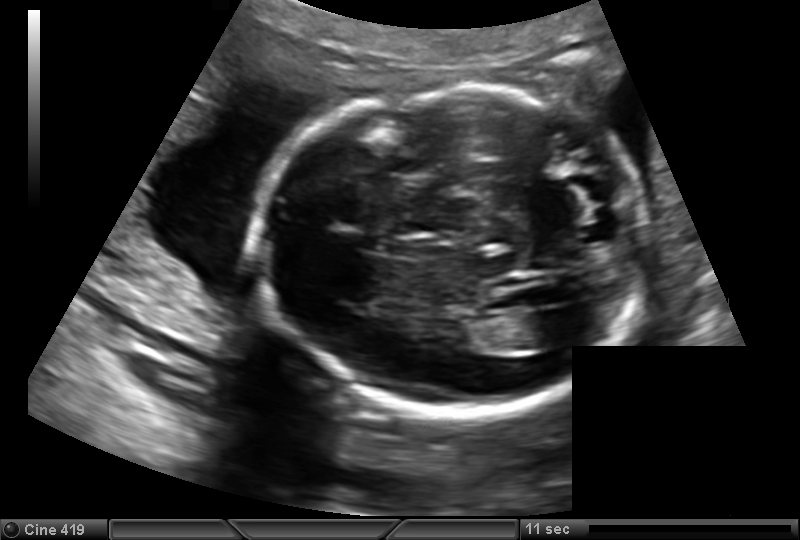
Fetal head ultrasound. Image width: 120.7 mm. Give [x1,y1,x2,y2] bounding boxes for each visible structure among: fetal head, CSP, LV.

Head: [257,87,647,414]
Lateral ventricle: [515,309,573,351]